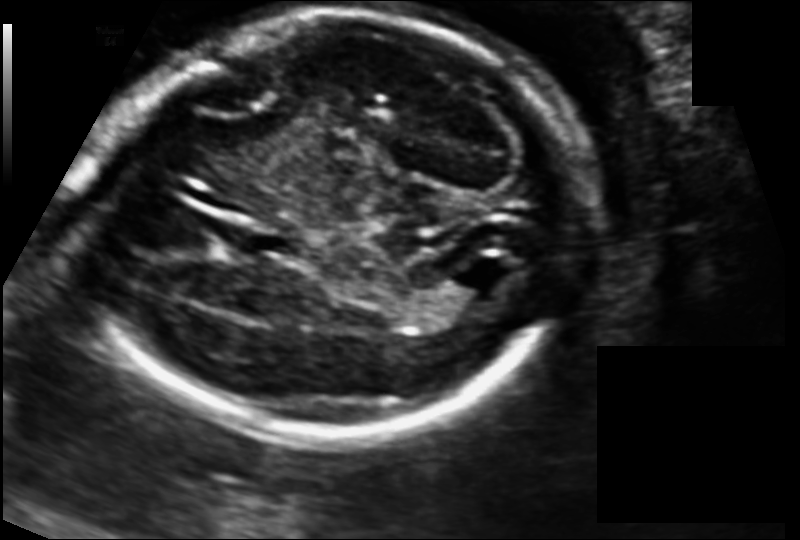
Fetal head ultrasound. Image width: 100.4 mm. Locate the lateral ventricle.

Lateral ventricle: [445,236,525,314]